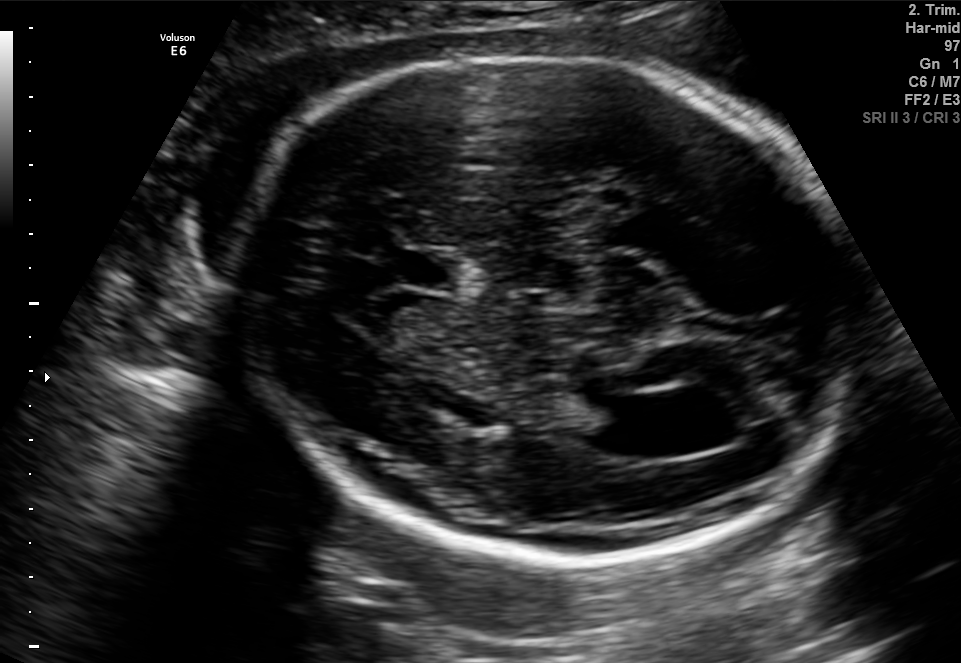
In this fetal brain, trans-ventricular plane, give bounding boxes for the head outline, cavum septum pellucidum (CSP), and lateral ventricle (LV), where visible.

Head: [221,46,862,563]
CSP: [367,240,481,299]
Lateral ventricle: [585,390,674,454]